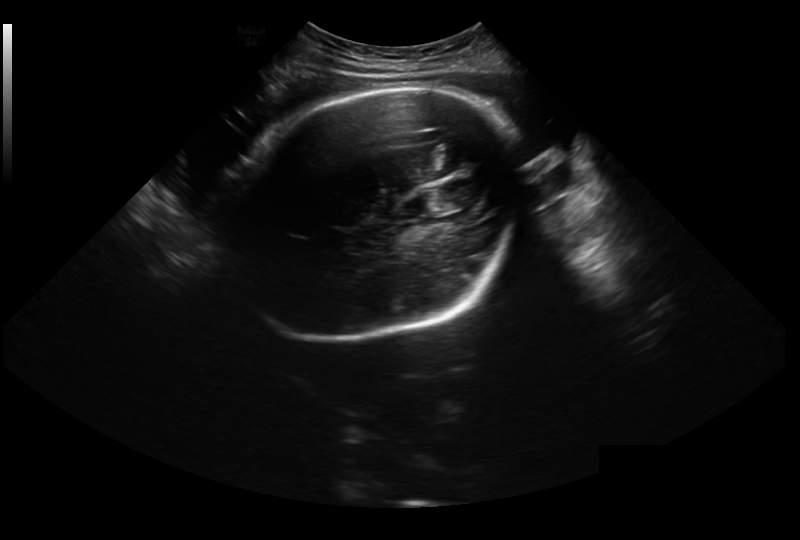
Fetal head ultrasound. Image width: 260.9 mm. Where is the fetal head?

Head bounding box: [220,85,523,342]